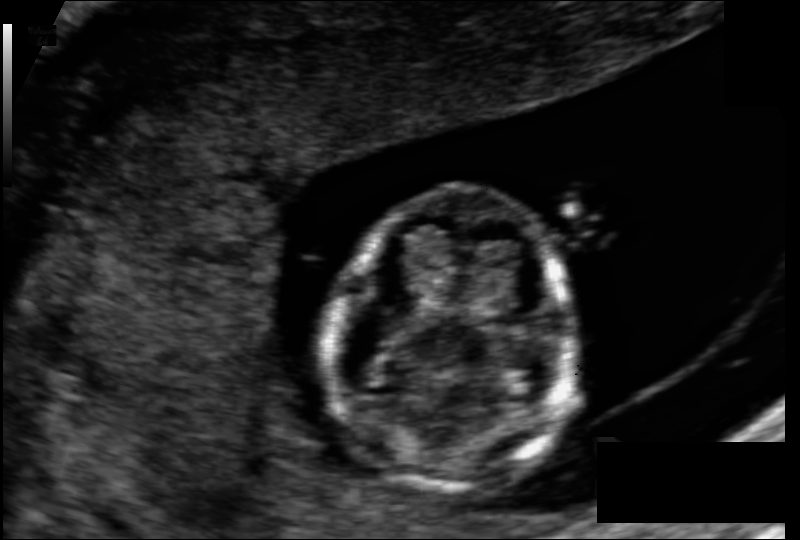
Estimate the fetal head circumference from this 2D ultrasound. Image width: 77.7 mm.

Head circumference: 87.3 mm.